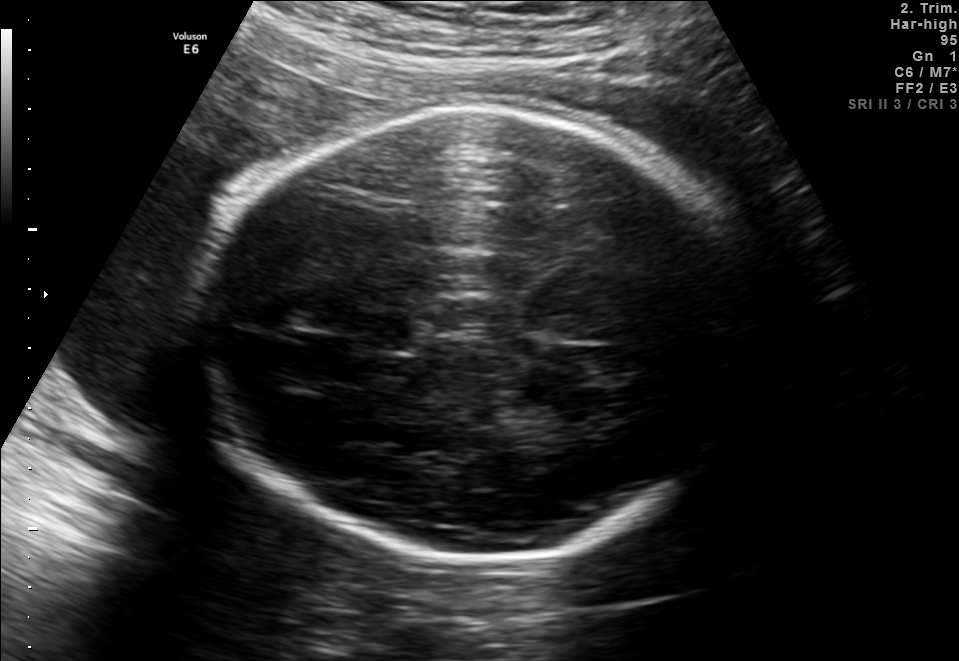
Fetal brain, trans-thalamic plane. Locate the cavum septum pellucidum.

CSP: [355,313,411,352]